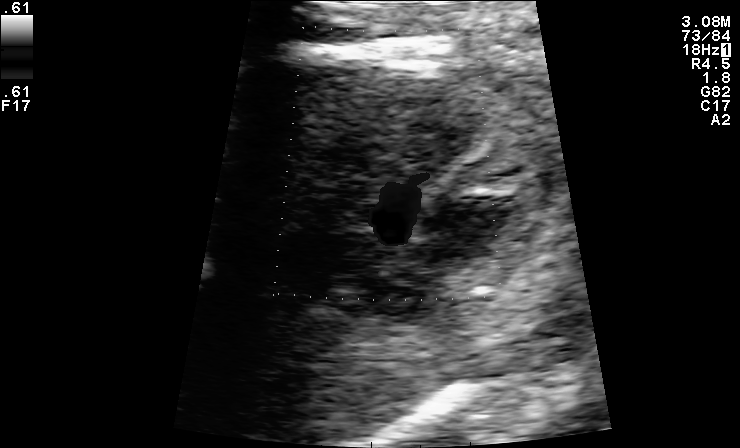
Identify the standard plane in this ultrasound image: fetal abdomen, fetal brain, fetal femur, fetal thorax, maternal cervix, or other. If it's fetal brain and one of the three standard brain planes (trans-thalamic, trans-cerebellum, trans-ventricular), name which.

Other